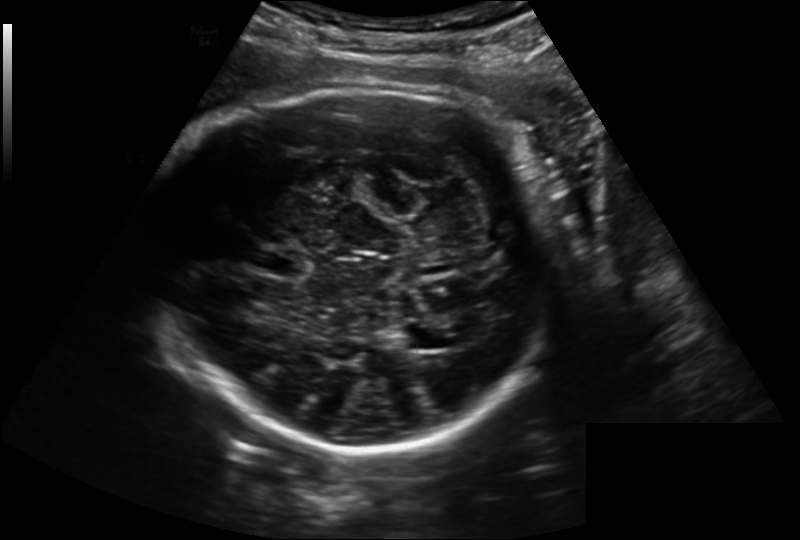
From this fetal ultrasound, estimate the head circumference (image width 177.2 mm).

Head circumference: 281.3 mm.